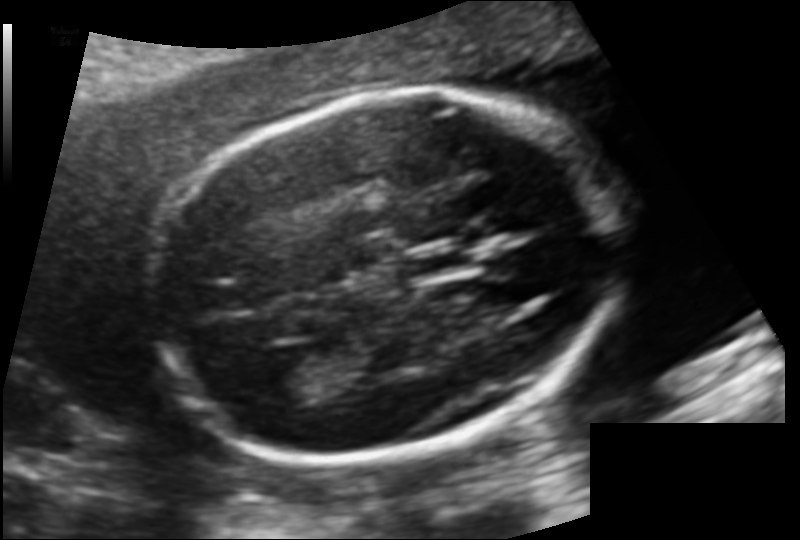
Estimate the fetal head circumference from this 2D ultrasound. Image width: 96.3 mm.

Head circumference: 163.3 mm.